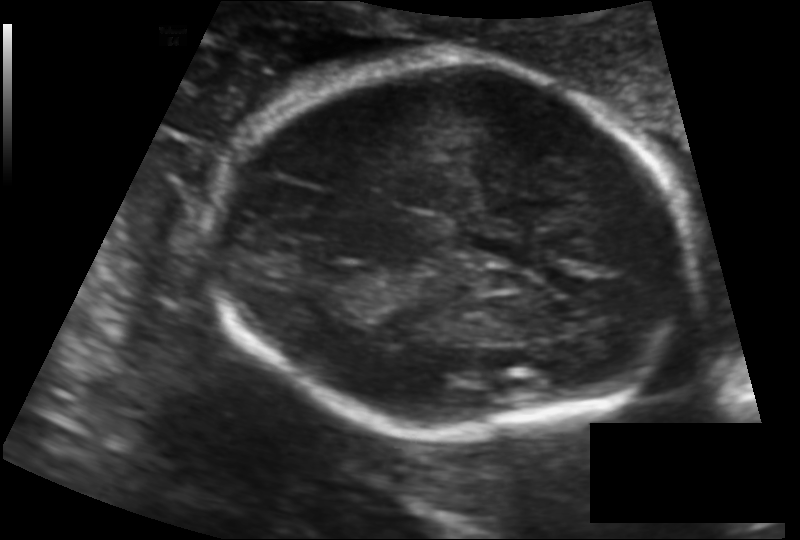
Estimate the fetal head circumference from this 2D ultrasound.

Head circumference: 179.8 mm (image width 102.5 mm).